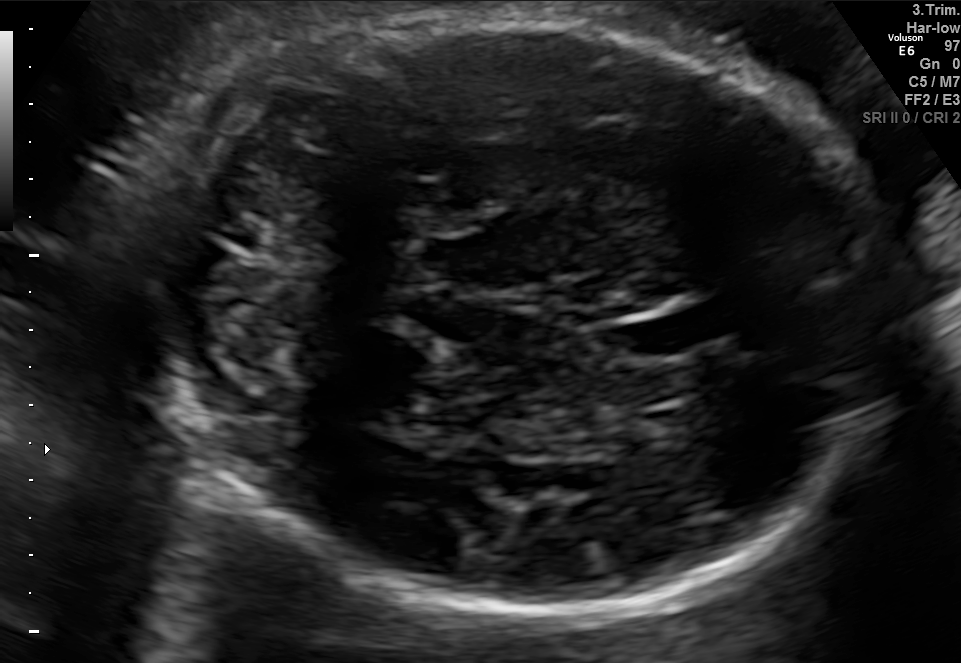
Fetal brain, trans-cerebellum plane. Locate the fetal head and, if visible, the cavum septum pellucidum (CSP) and lateral ventricle (LV). Give bounding boxes as [x1,y1,x2,y2].

Head: [153,7,884,620]
CSP: [596,306,694,372]